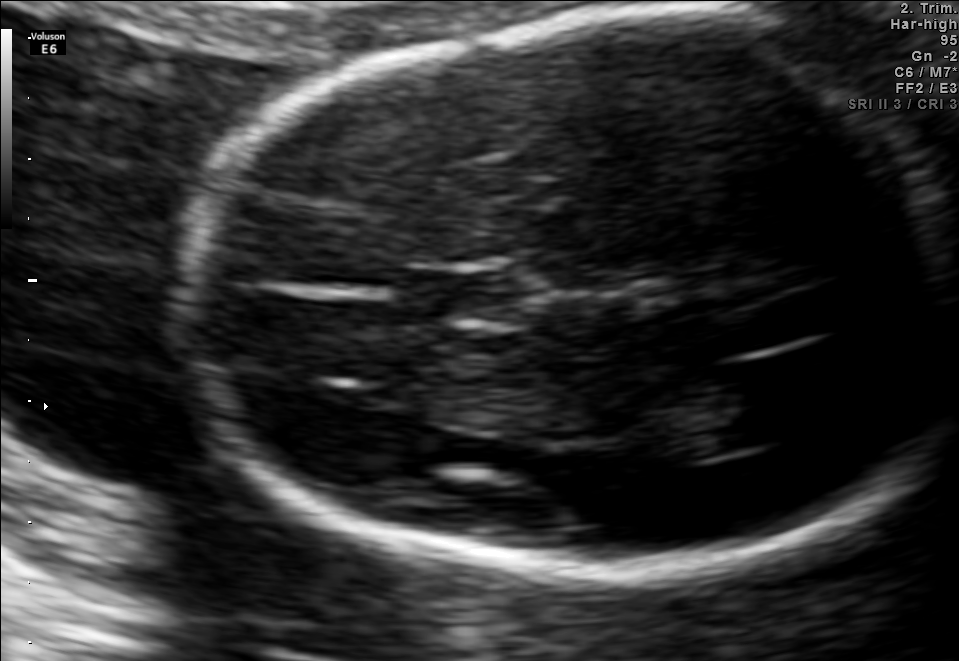
Fetal brain, trans-thalamic plane. Where is the cavum septum pellucidum?

CSP bounding box: [404,274,517,320]